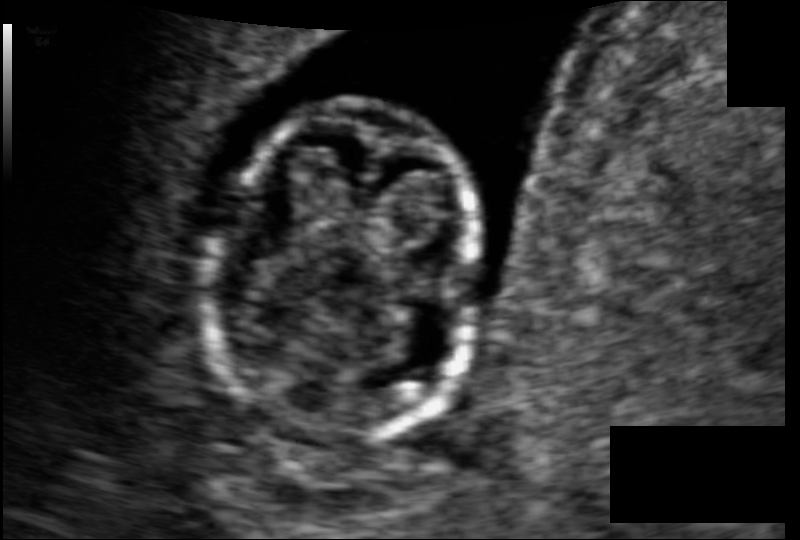
Fetal head ultrasound. Image width: 59.1 mm. Locate the fetal head and, if visible, the cavum septum pellucidum (CSP) and lateral ventricle (LV). Give bounding boxes as [x1,y1,x2,y2].

Head: [212,103,478,440]